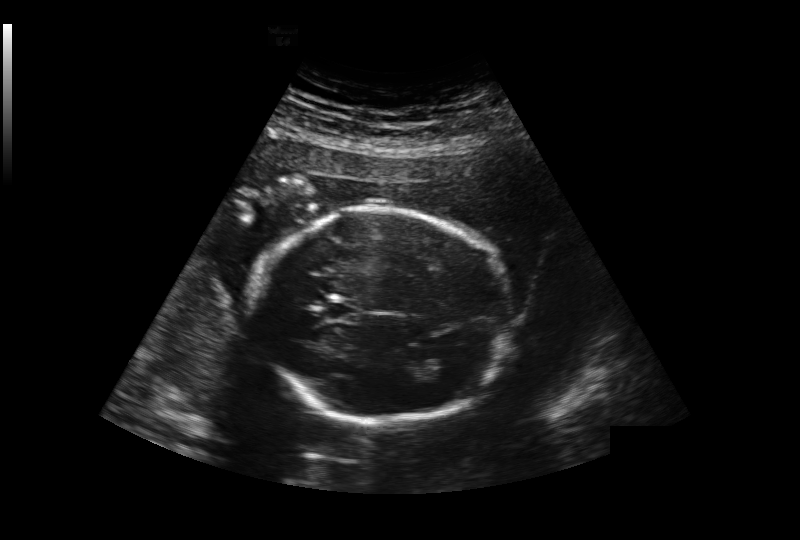
In this fetal head ultrasound, give bounding boxes for the head outline, cavum septum pellucidum (CSP), and lateral ventricle (LV), where visible. Image width: 191.2 mm.

Head: [252,208,511,421]
CSP: [327,302,358,321]